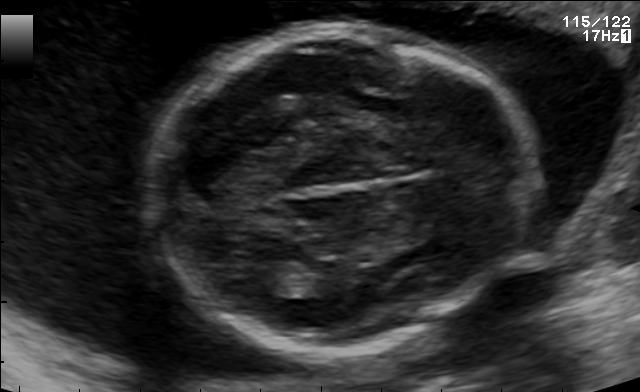
Fetal brain, trans-thalamic plane. Locate the fetal head.

Head: [153,27,543,347]